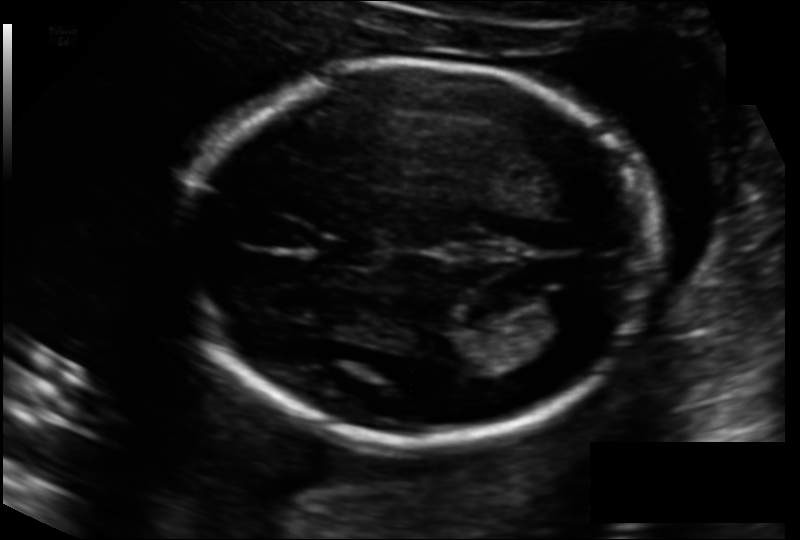
In this fetal head ultrasound, give bounding boxes for the head outline, cavum septum pellucidum (CSP), and lateral ventricle (LV), where visible. Image width: 106.6 mm.

Head: [180,61,657,444]
CSP: [319,234,381,270]
Lateral ventricle: [523,283,595,341]